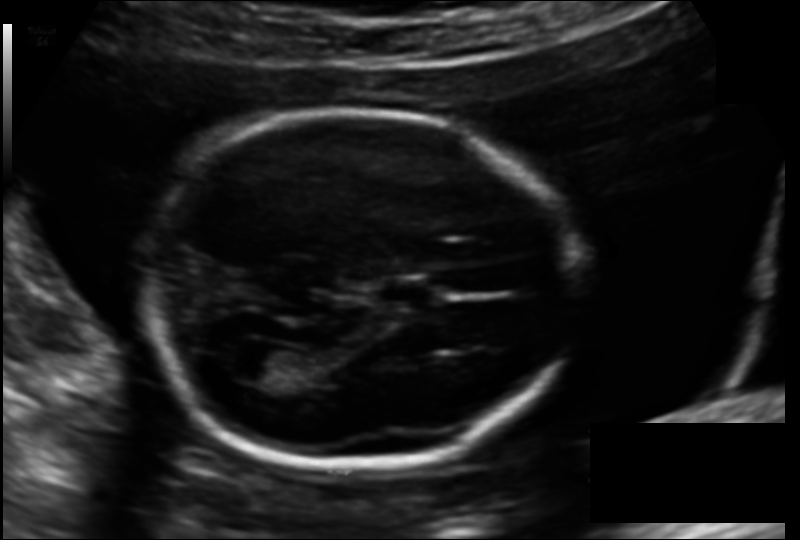
Fetal head ultrasound. Image width: 109.9 mm. Locate the lateral ventricle.

Lateral ventricle: [234,349,284,381]